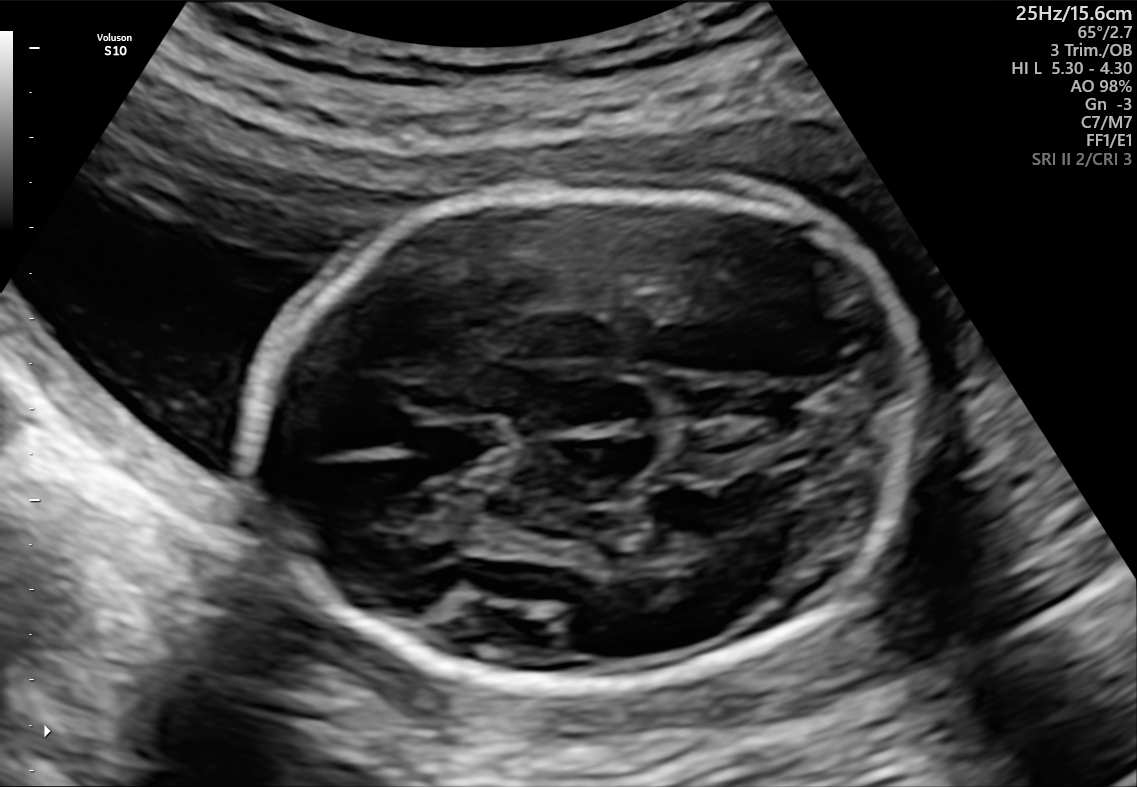
Classify this ultrasound image as one of these — fetal abdomen, fetal brain, fetal femur, fetal thorax, maternal cervix, or other. If it's fetal brain and one of the three standard brain planes (trans-thalamic, trans-cerebellum, trans-ventricular), name which.

Fetal brain (trans-thalamic plane)